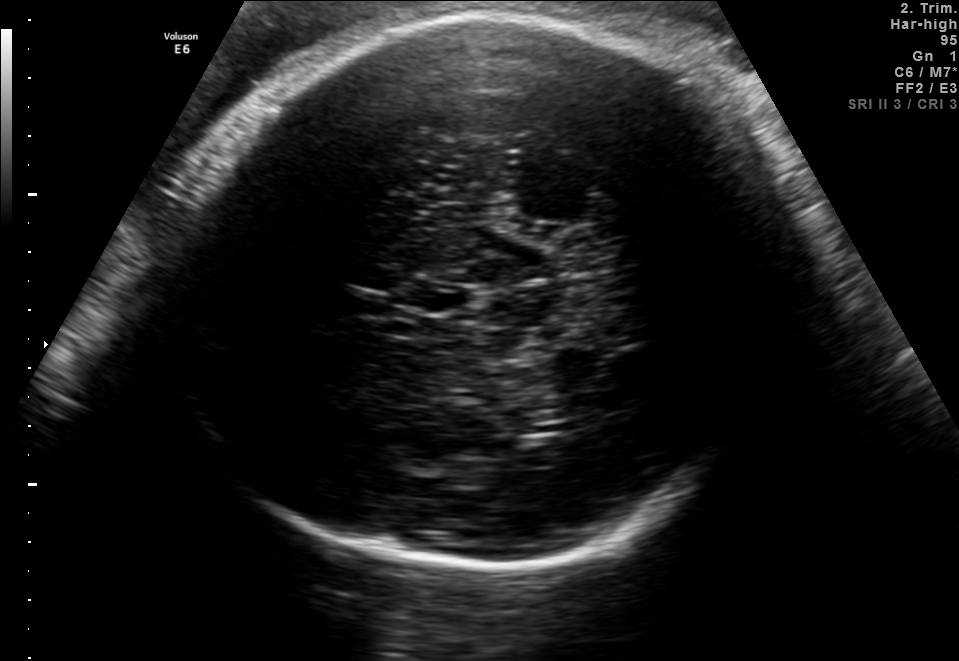
Fetal brain, trans-thalamic plane. Locate the fetal head and, if visible, the cavum septum pellucidum (CSP) and lateral ventricle (LV). Give bounding boxes as [x1,y1,x2,y2].

Head: [169,15,780,578]
CSP: [404,279,460,316]